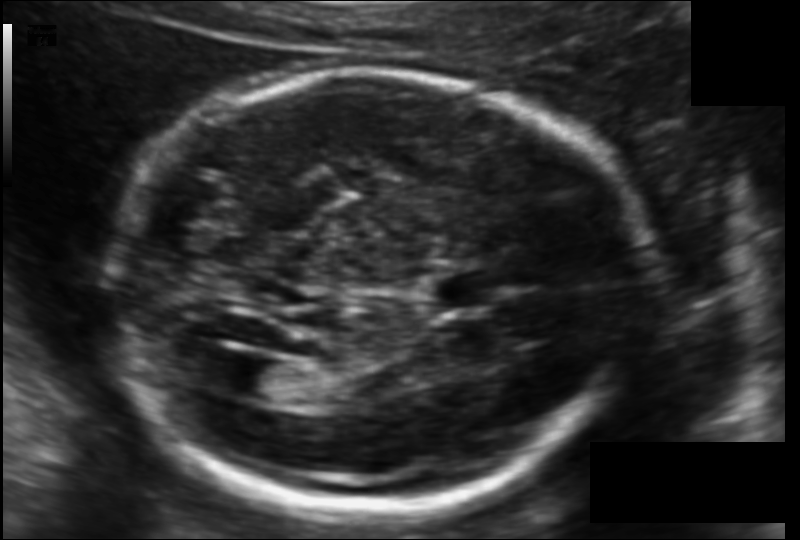
Estimate the fetal head circumference from this 2D ultrasound.

Head circumference: 188.6 mm (image width 95.3 mm).